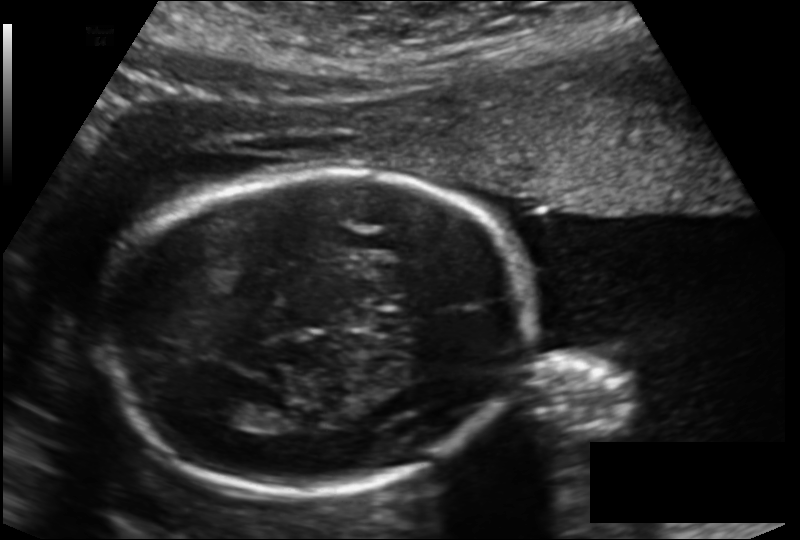
In this fetal head ultrasound, give the bounding box of the lateral ventricle. Image width: 123.8 mm.

[201,394,262,429]